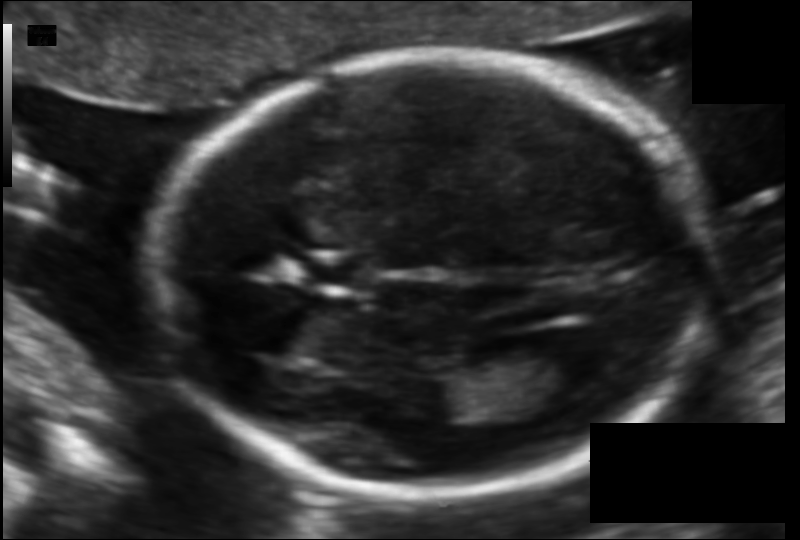
From this fetal ultrasound, estimate the head circumference (image width 83.8 mm).

Head circumference: 171.0 mm.